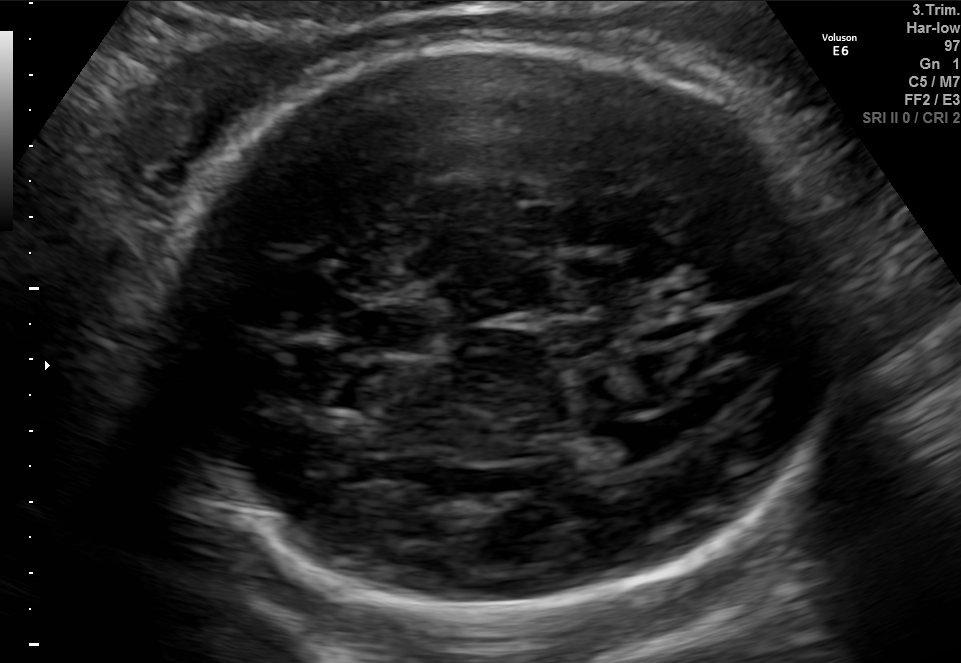
Fetal brain, trans-ventricular plane. Where is the lateral ventricle?

Lateral ventricle bounding box: [598,410,688,473]